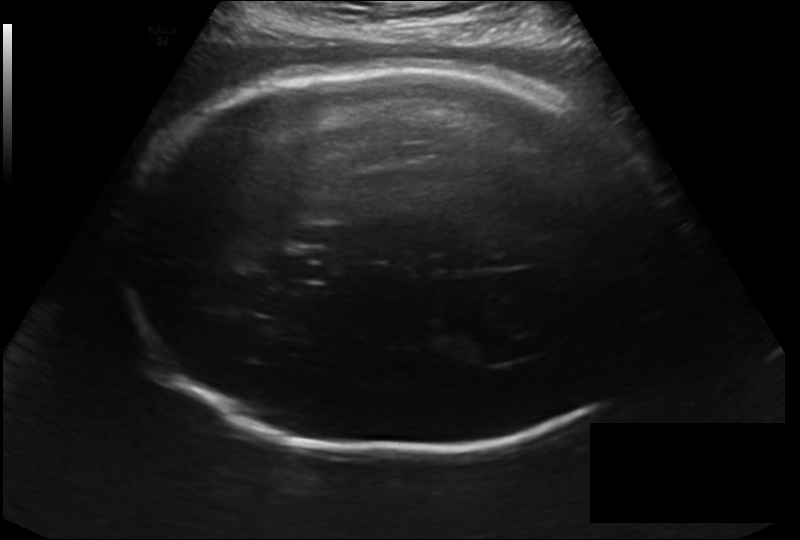
Fetal head ultrasound. Image width: 171.6 mm. Locate the fetal head.

Head: [122,64,677,452]